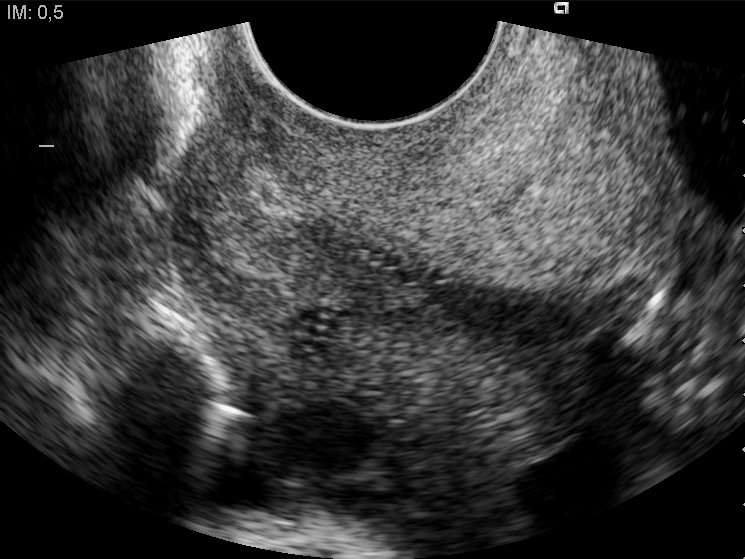
Which standard ultrasound plane is shown: fetal abdomen, fetal brain, fetal femur, fetal thorax, maternal cervix, or other? If it's fetal brain and one of the three standard brain planes (trans-thalamic, trans-cerebellum, trans-ventricular), name which.

Maternal cervix